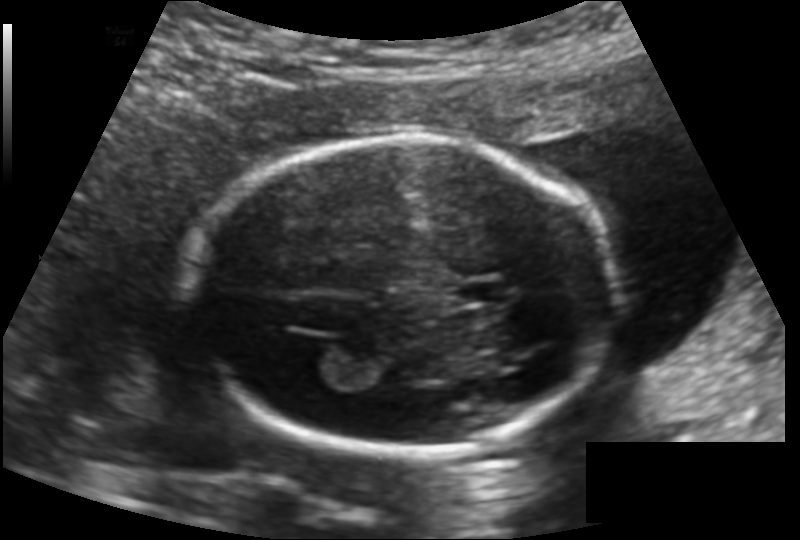
Fetal head ultrasound. Image width: 109.1 mm. Locate the lateral ventricle.

Lateral ventricle: [284,331,341,374]